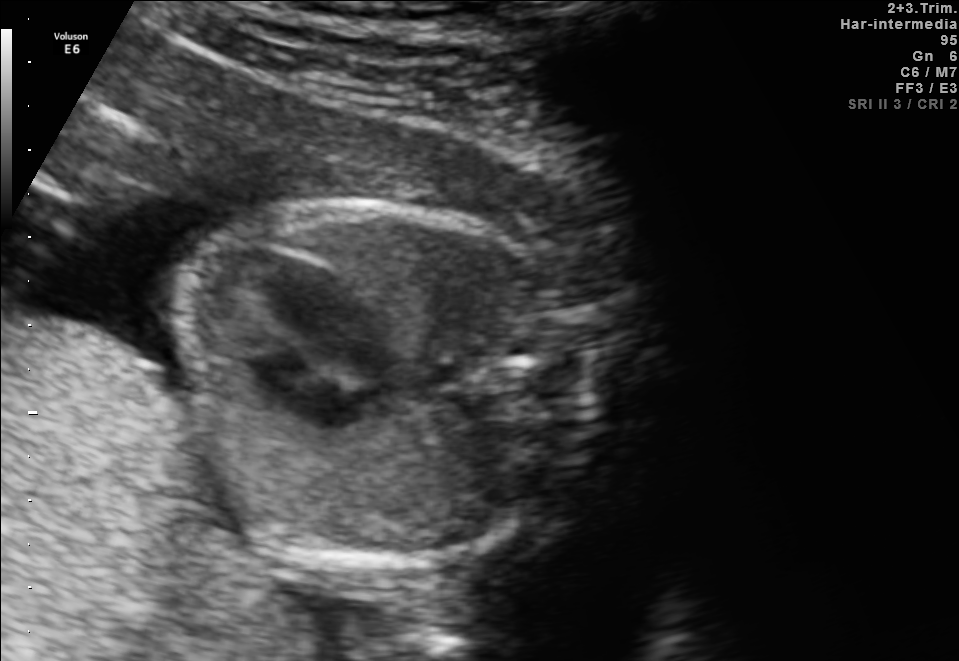
This is a 2D ultrasound frame. Does it show fetal abdomen, fetal brain, fetal femur, fetal thorax, maternal cervix, or other? If it's fetal brain and one of the three standard brain planes (trans-thalamic, trans-cerebellum, trans-ventricular), name which.

Fetal thorax